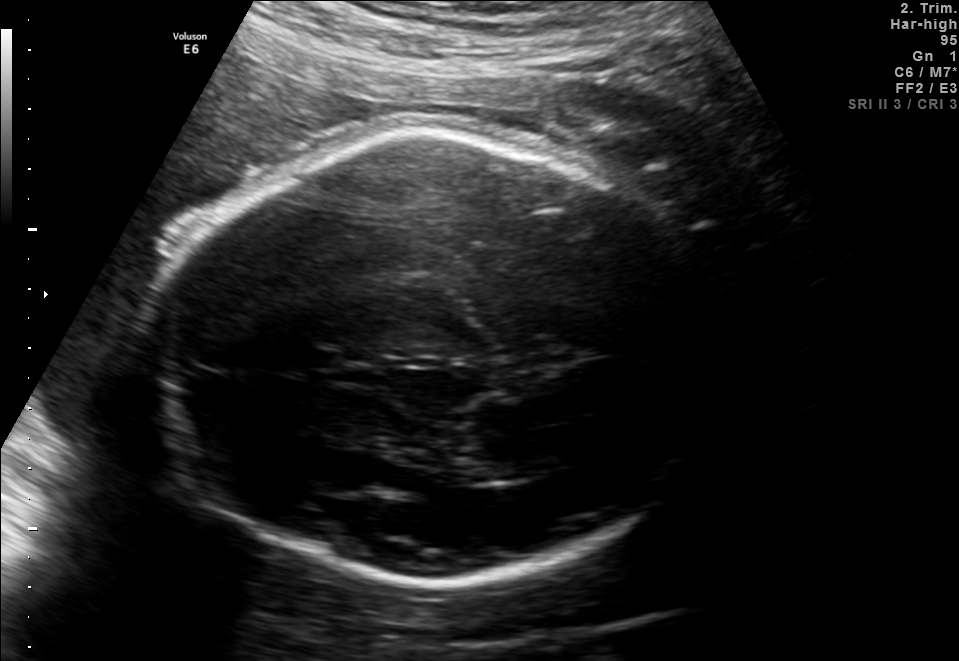
Fetal brain, trans-thalamic plane. Give [x1,y1,x2,y2] bounding boxes for each visible structure among: fetal head, CSP, LV.

Head: [141,127,714,578]